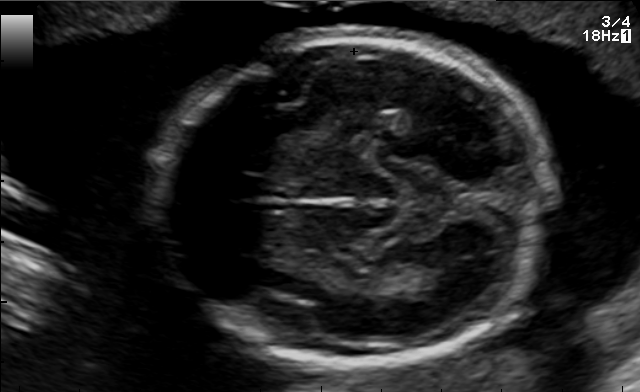
In this fetal brain, trans-thalamic plane, give the bounding box of the fetal head.

[155,37,545,365]